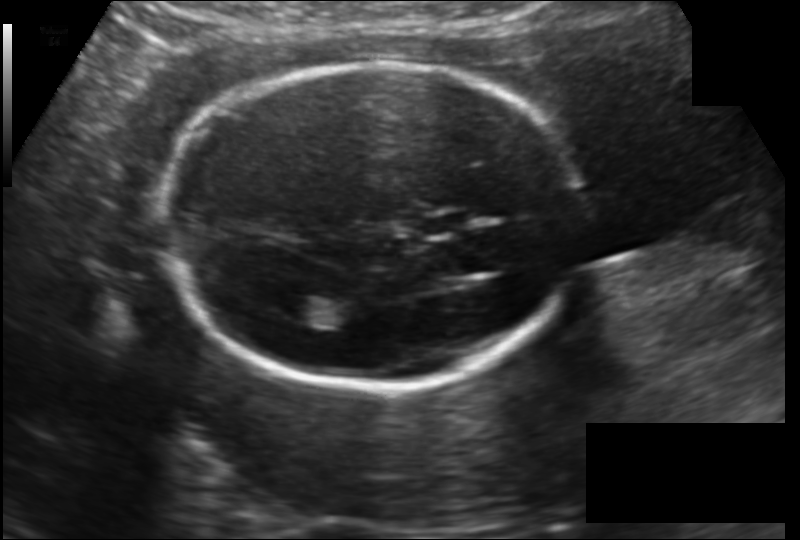
Fetal head ultrasound. Image width: 118.1 mm. Where is the fetal head?

Head bounding box: [164,62,584,390]